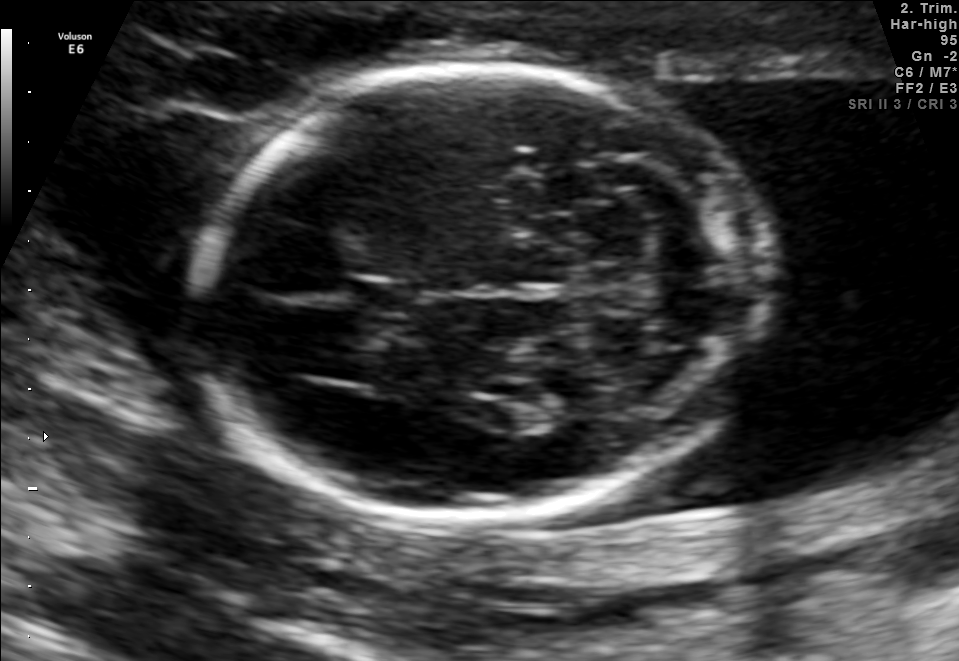
Fetal brain, trans-cerebellum plane. Where is the cavum septum pellucidum?

CSP bounding box: [355,277,412,317]